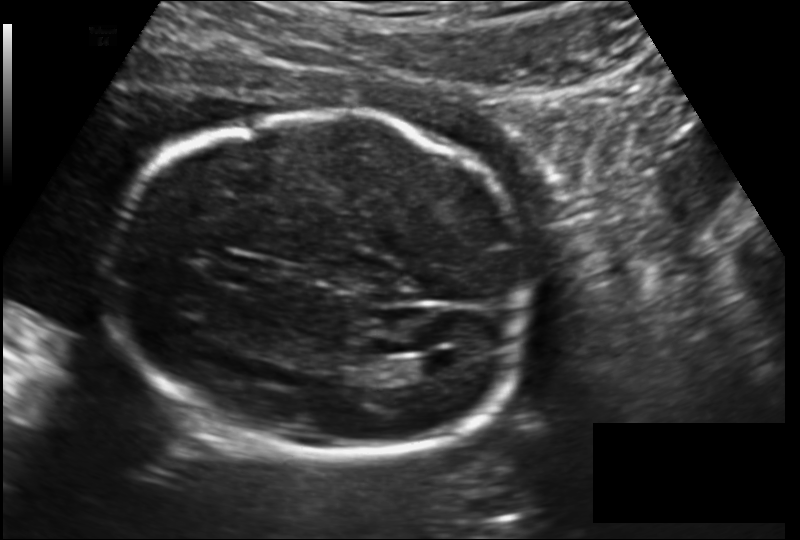
Fetal head ultrasound. Image width: 125.8 mm. Where is the lateral ventricle?

Lateral ventricle bounding box: [411,349,461,382]